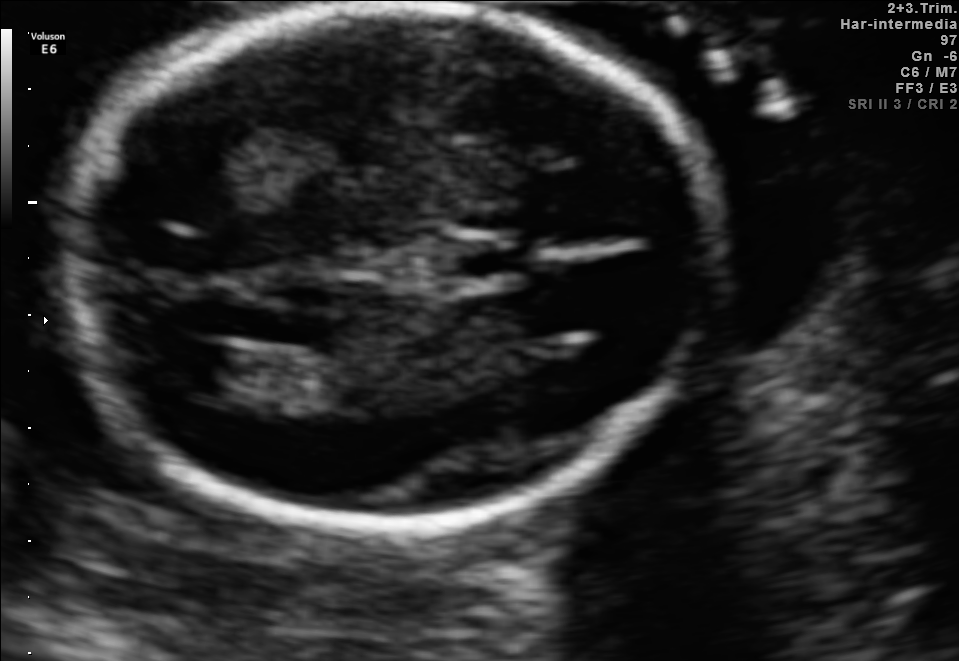
Identify the standard plane in this ultrasound image: fetal abdomen, fetal brain, fetal femur, fetal thorax, maternal cervix, or other. If it's fetal brain and one of the three standard brain planes (trans-thalamic, trans-cerebellum, trans-ventricular), name which.

Fetal brain (trans-ventricular plane)